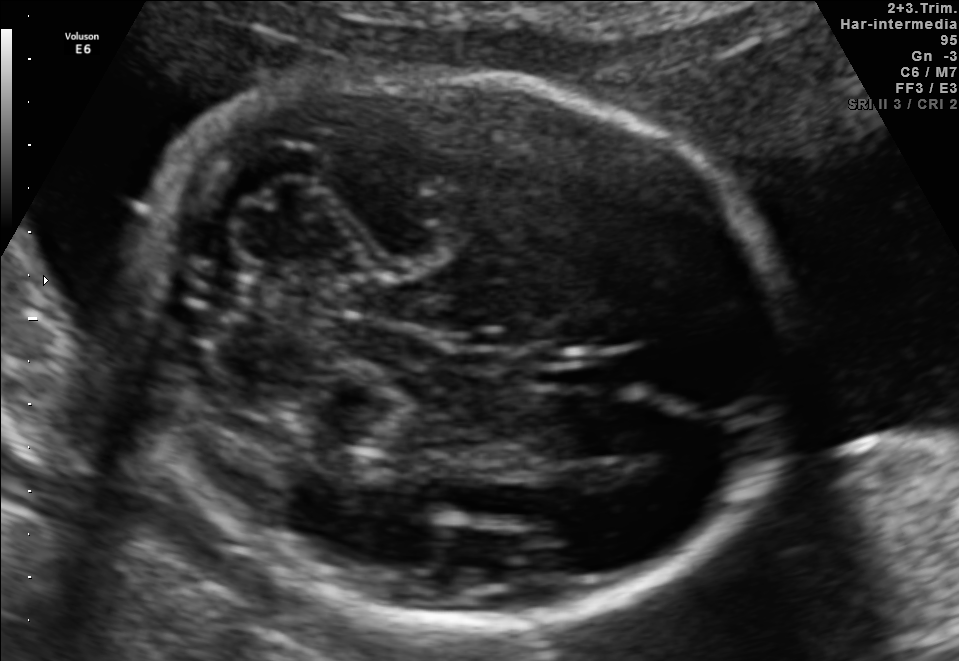
Fetal brain, trans-cerebellum plane. Locate the fetal head and, if visible, the cavum septum pellucidum (CSP) and lateral ventricle (LV). Give bounding boxes as [x1,y1,x2,y2].

Head: [128,71,789,630]